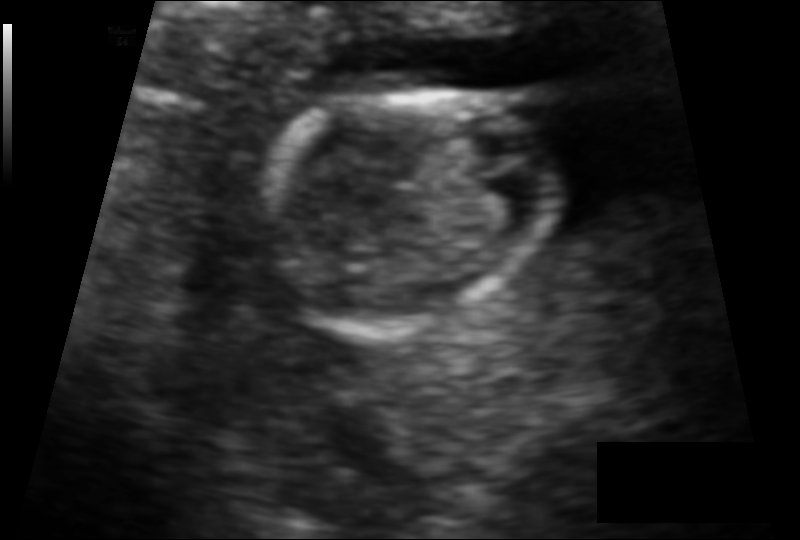
From this fetal ultrasound, estimate the head circumference (image width 73.2 mm).

Head circumference: 79.3 mm.